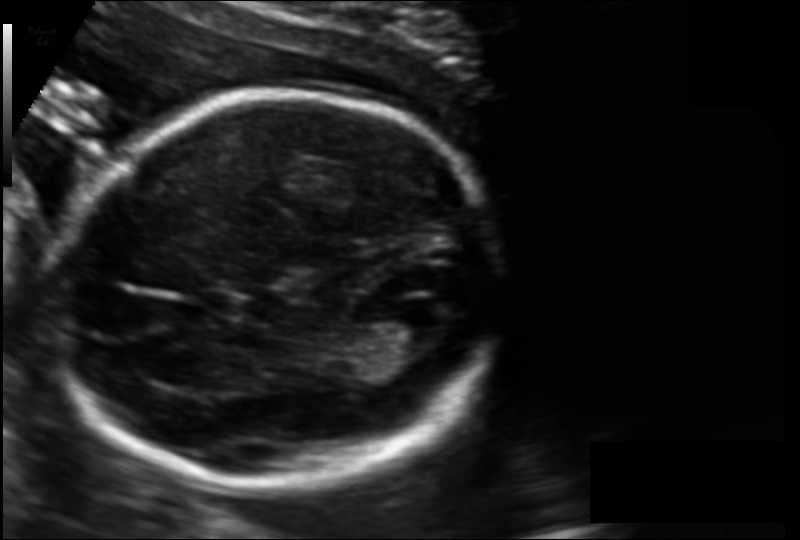
From this fetal ultrasound, estimate the head circumference (image width 102.4 mm).

Head circumference: 173.8 mm.